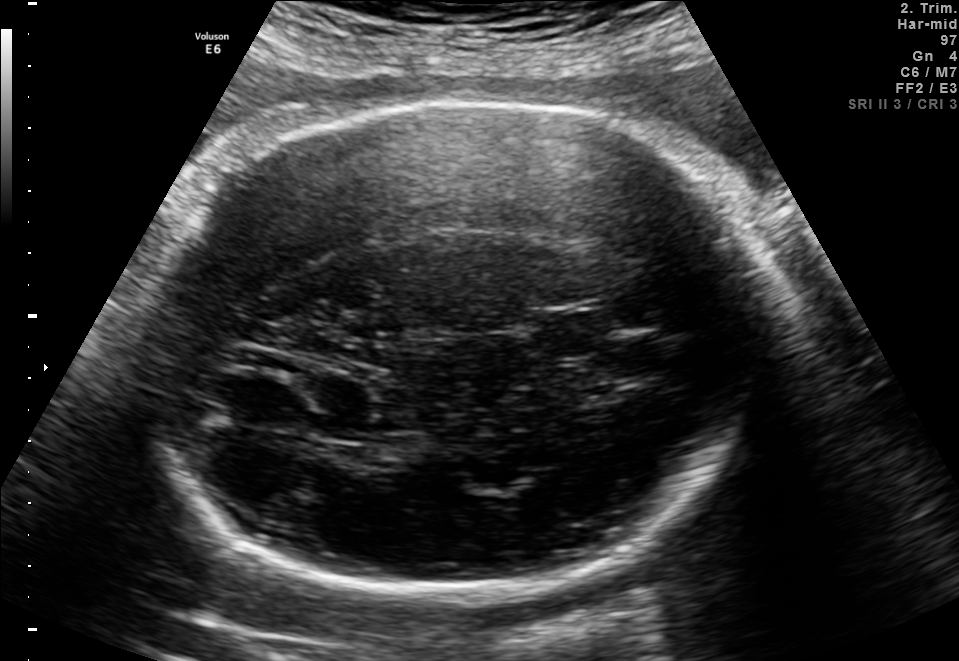
Fetal brain, trans-thalamic plane. Locate the fetal head and, if visible, the cavum septum pellucidum (CSP) and lateral ventricle (LV). Give bounding boxes as [x1,y1,x2,y2].

Head: [136,99,769,606]
CSP: [533,309,610,359]